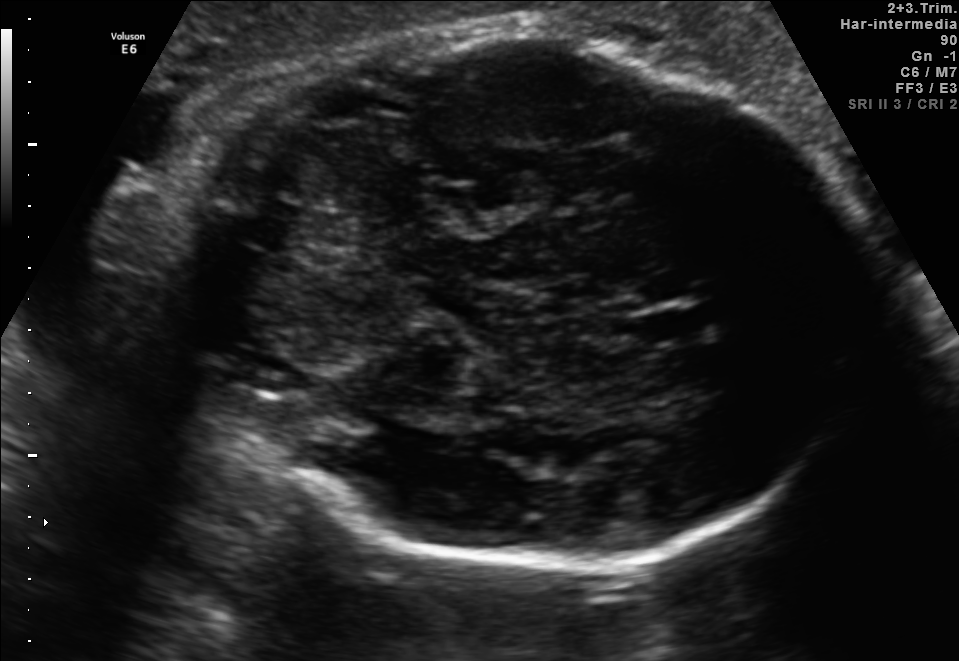
Fetal brain, trans-cerebellum plane. Locate the cavum septum pellucidum.

CSP: [625,297,709,355]